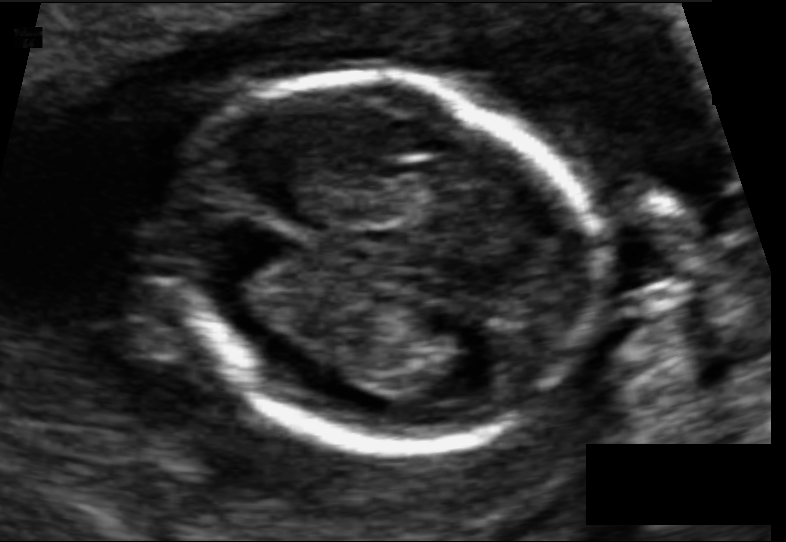
Fetal head ultrasound. Image width: 58.4 mm. Locate the fetal head and, if visible, the cavum septum pellucidum (CSP) and lateral ventricle (LV). Give bounding boxes as [x1,y1,x2,y2].

Head: [170,76,596,453]